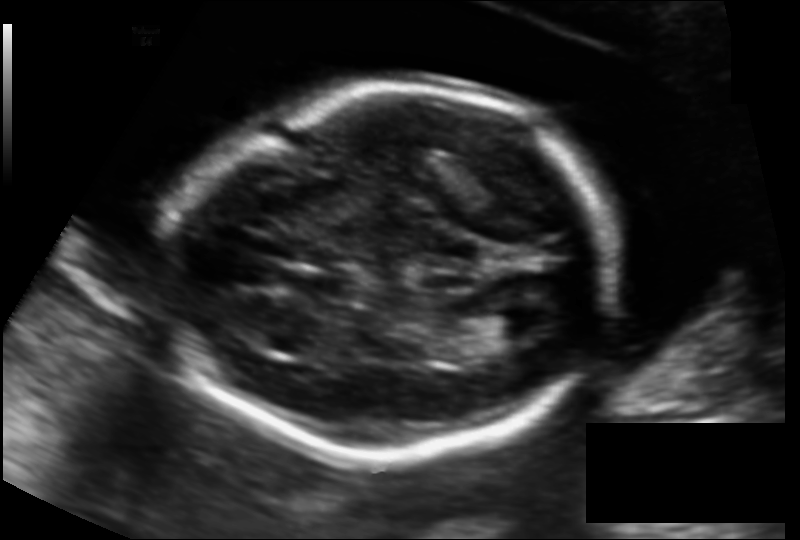
In this fetal head ultrasound, give bounding boxes for the head outline, cavum septum pellucidum (CSP), and lateral ventricle (LV), where visible. Image width: 105.0 mm.

Head: [168,85,612,460]
CSP: [290,267,352,302]
Lateral ventricle: [484,308,539,343]